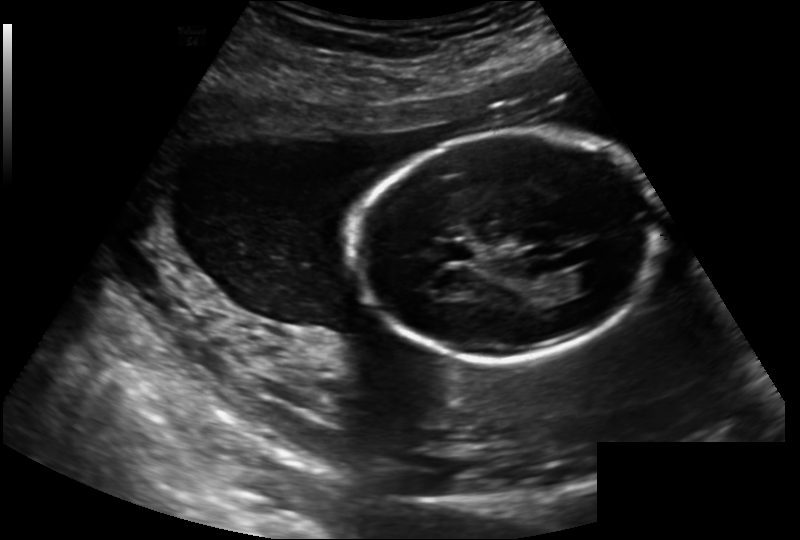
In this fetal head ultrasound, give the bounding box of the lateral ventricle. Image width: 161.7 mm.

[559,262,606,298]